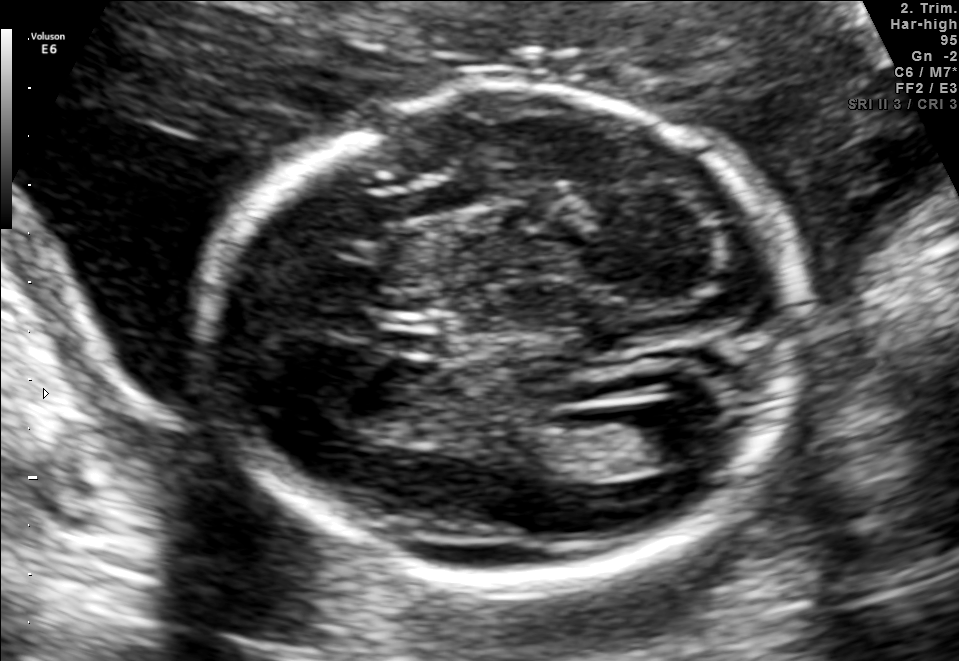
Fetal brain, trans-ventricular plane. Where is the fetal head?

Head bounding box: [187,75,824,600]